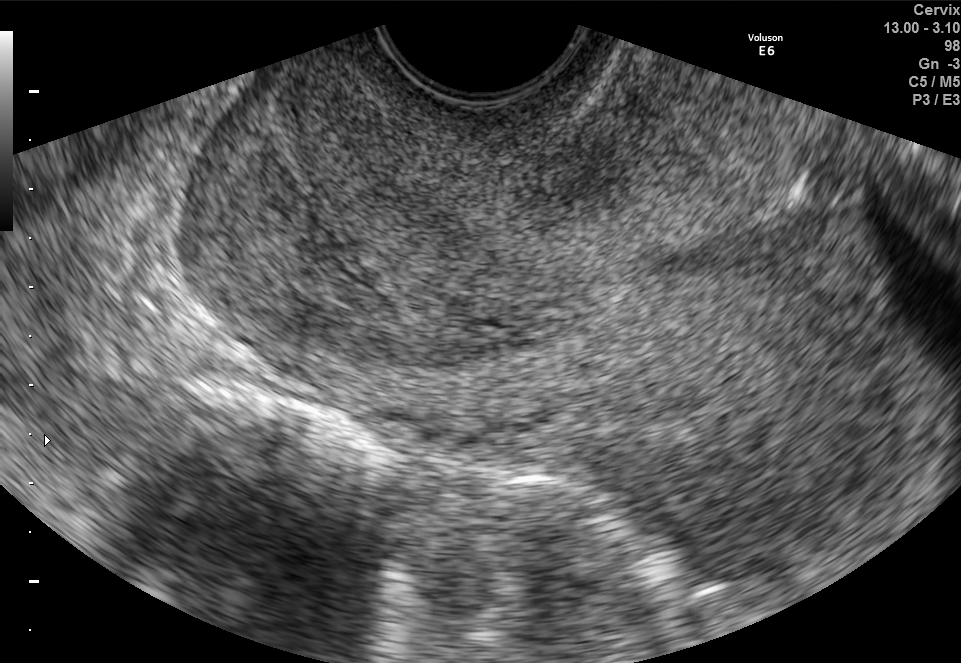
Which standard ultrasound plane is shown: fetal abdomen, fetal brain, fetal femur, fetal thorax, maternal cervix, or other? If it's fetal brain and one of the three standard brain planes (trans-thalamic, trans-cerebellum, trans-ventricular), name which.

Maternal cervix